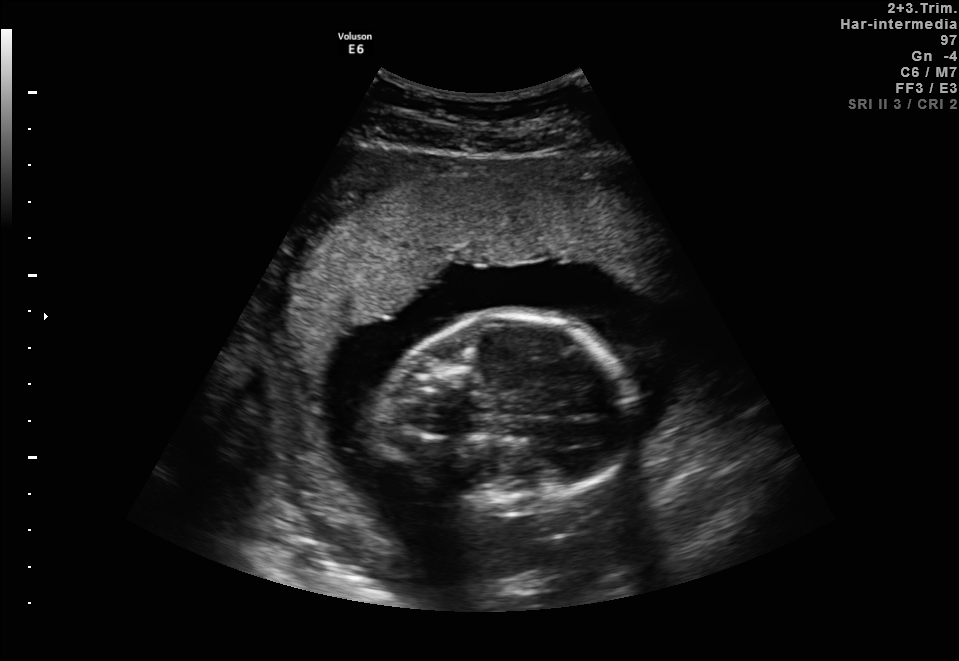
This is a 2D ultrasound frame. Does it show fetal abdomen, fetal brain, fetal femur, fetal thorax, maternal cervix, or other? If it's fetal brain and one of the three standard brain planes (trans-thalamic, trans-cerebellum, trans-ventricular), name which.

Fetal brain